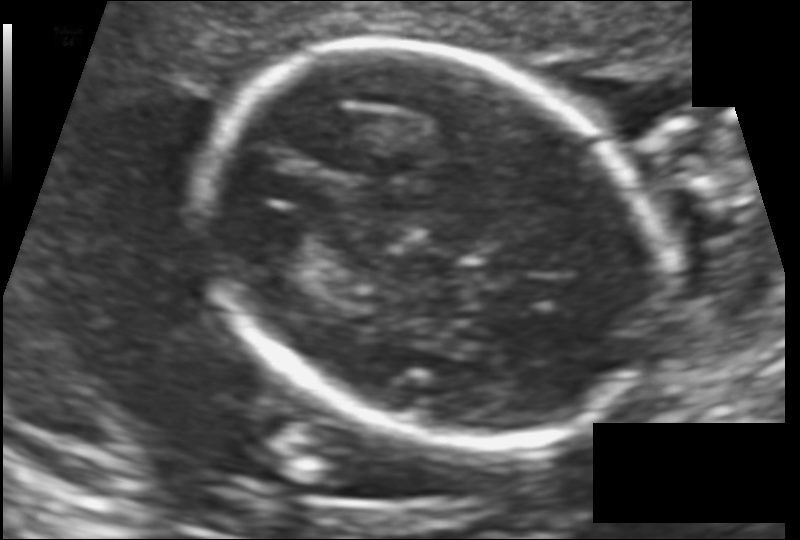
Estimate the fetal head circumference from this 2D ultrasound. Image width: 101.0 mm.

Head circumference: 172.9 mm.